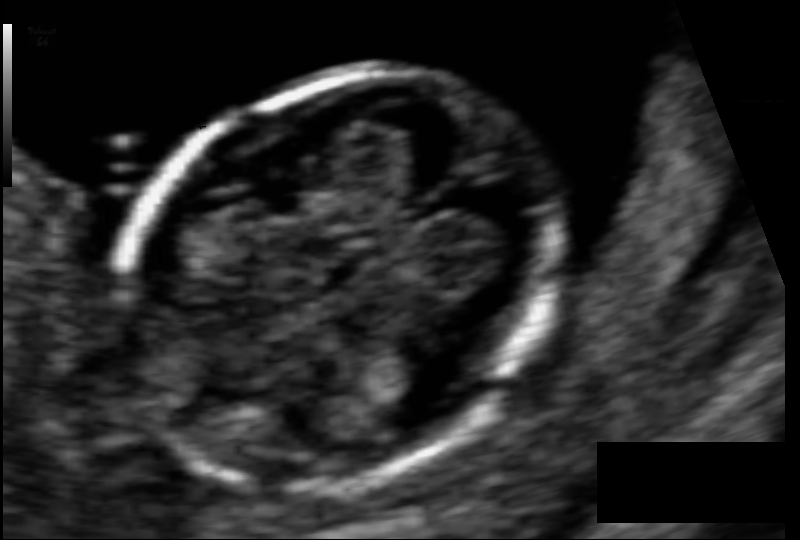
In this fetal head ultrasound, give bounding boxes for the head outline, cavum septum pellucidum (CSP), and lateral ventricle (LV), where visible. Image width: 48.5 mm.

Head: [114,74,564,481]